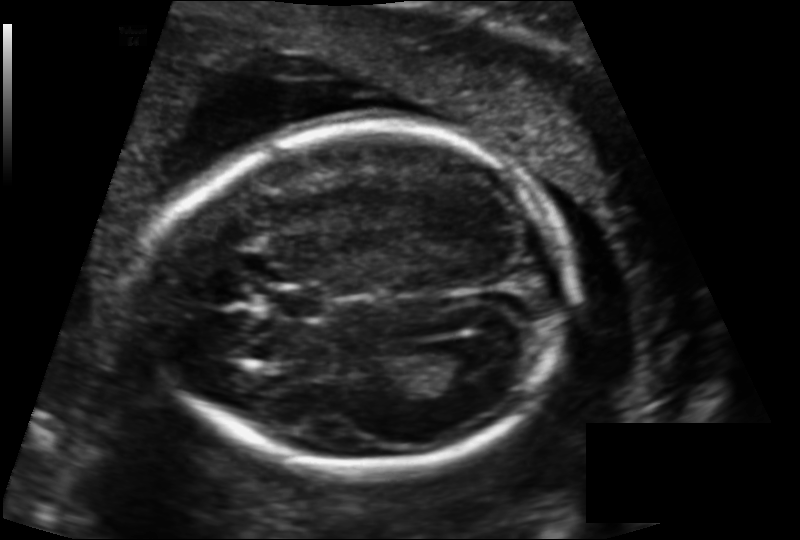
Fetal head ultrasound. Image width: 109.5 mm. Give [x1,y1,x2,y2] bounding boxes for each visible structure among: fetal head, CSP, LV.

Head: [152,118,568,474]
CSP: [271,289,324,316]
Lateral ventricle: [424,336,500,396]